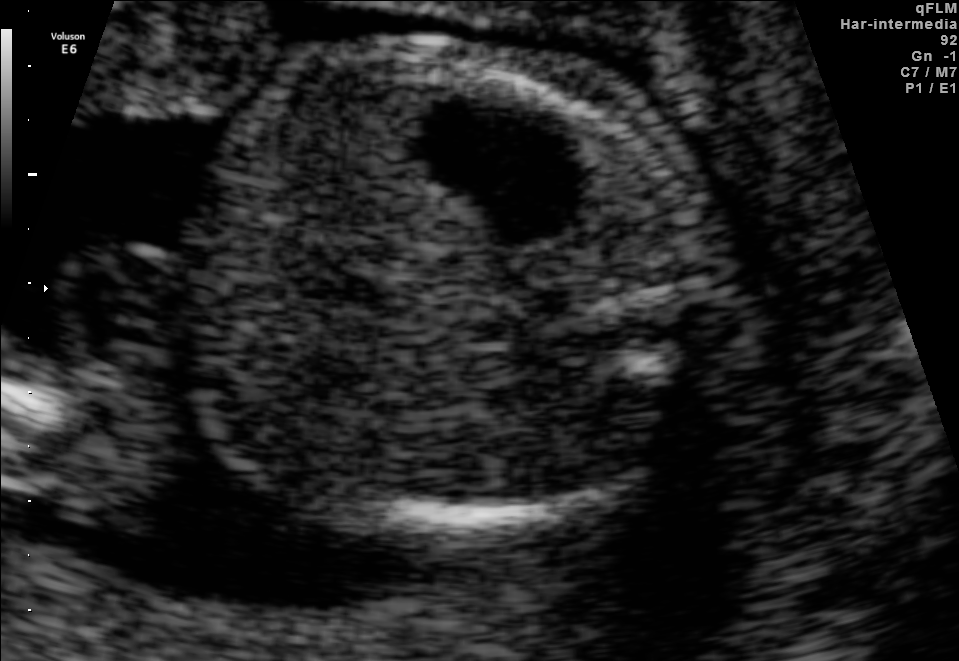
Identify the standard plane in this ultrasound image: fetal abdomen, fetal brain, fetal femur, fetal thorax, maternal cervix, or other. If it's fetal brain and one of the three standard brain planes (trans-thalamic, trans-cerebellum, trans-ventricular), name which.

Fetal abdomen